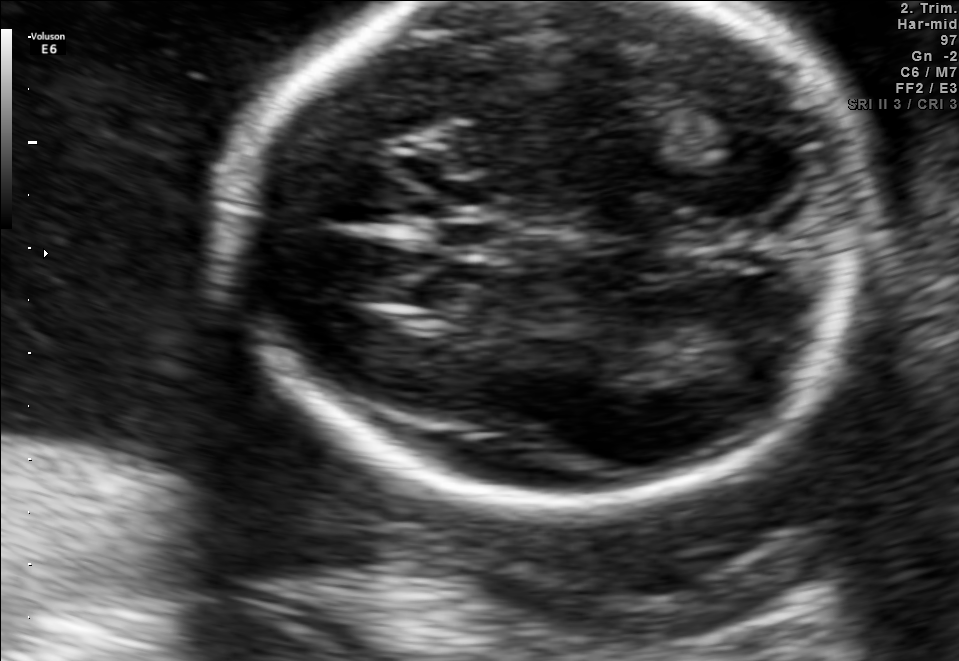
In this fetal brain, trans-thalamic plane, give the bounding box of the cavum septum pellucidum.

[436,221,504,252]